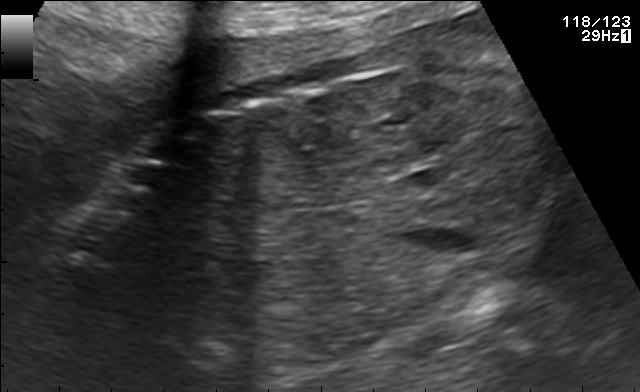
Identify the standard plane in this ultrasound image: fetal abdomen, fetal brain, fetal femur, fetal thorax, maternal cervix, or other. If it's fetal brain and one of the three standard brain planes (trans-thalamic, trans-cerebellum, trans-ventricular), name which.

Other